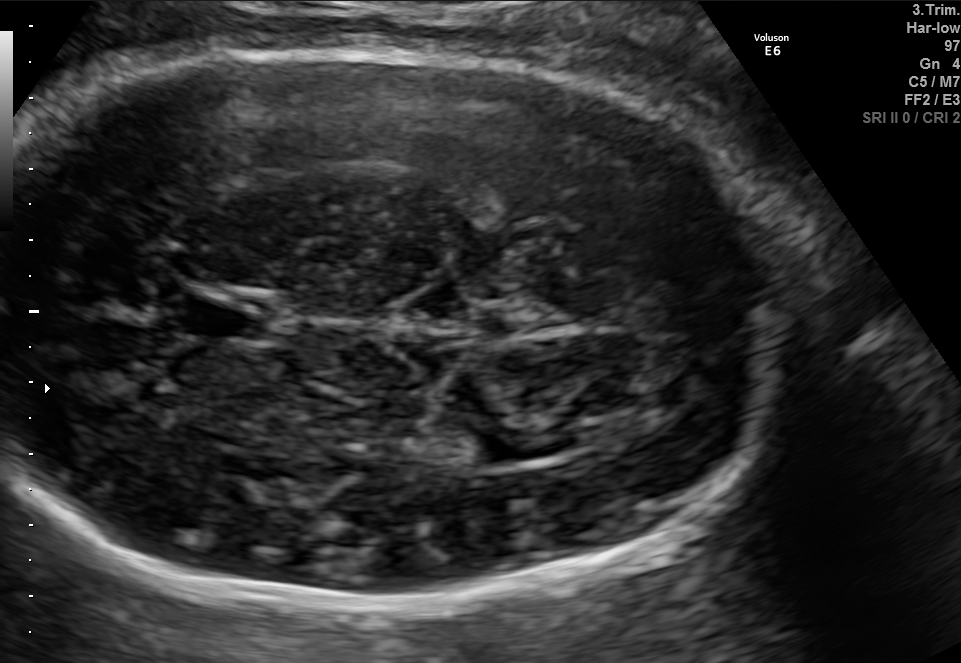
Fetal brain, trans-thalamic plane. Where is the lateral ventricle?

Lateral ventricle bounding box: [472,420,563,467]